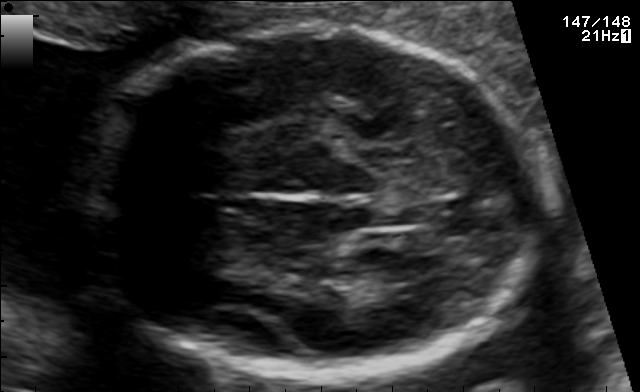
Fetal brain, trans-thalamic plane. Locate the fetal head and, if visible, the cavum septum pellucidum (CSP) and lateral ventricle (LV). Give bounding boxes as [x1,y1,x2,y2].

Head: [77,24,541,379]